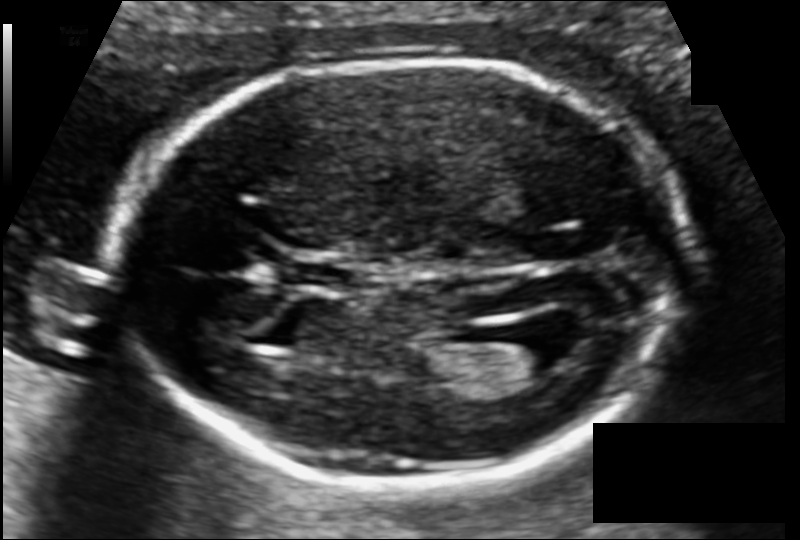
What is the fetal head circumference? Image width is 82.9 mm.

165.9 mm